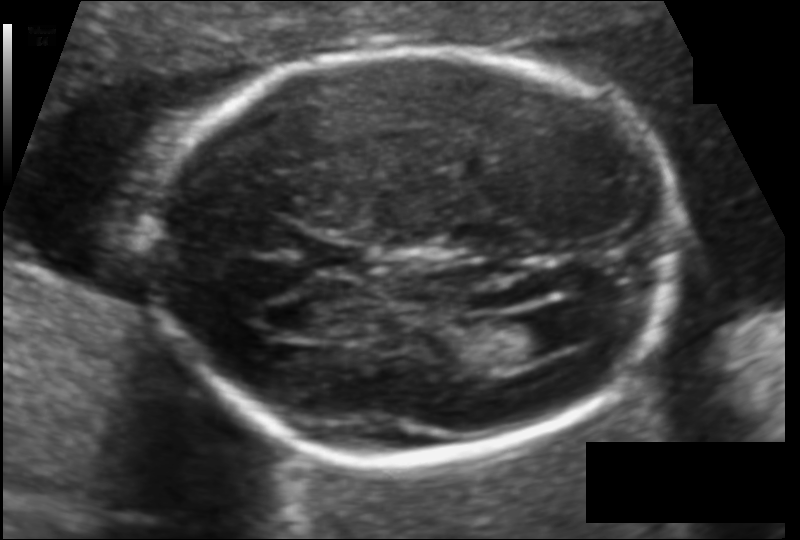
Fetal head ultrasound. Image width: 89.1 mm. Locate the lateral ventricle.

Lateral ventricle: [491,304,572,370]